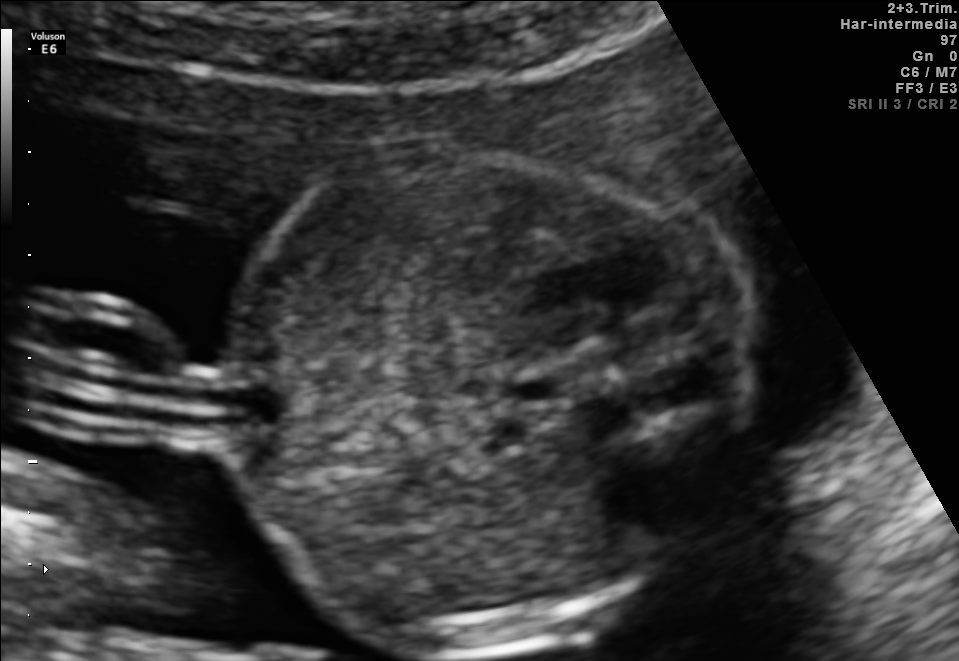
This is a 2D ultrasound frame. Does it show fetal abdomen, fetal brain, fetal femur, fetal thorax, maternal cervix, or other? If it's fetal brain and one of the three standard brain planes (trans-thalamic, trans-cerebellum, trans-ventricular), name which.

Other